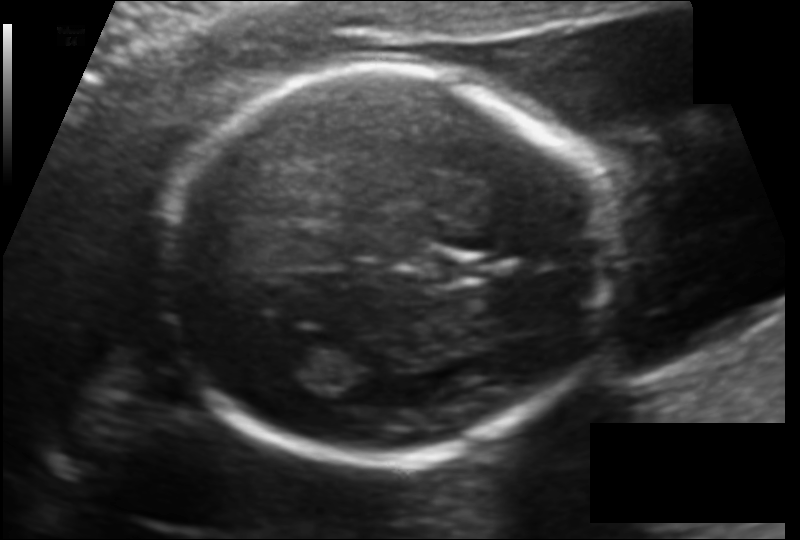
Fetal head ultrasound. Image width: 98.0 mm. Give [x1,y1,x2,y2] bounding boxes for each visible structure among: fetal head, CSP, LV.

Head: [156,69,606,462]